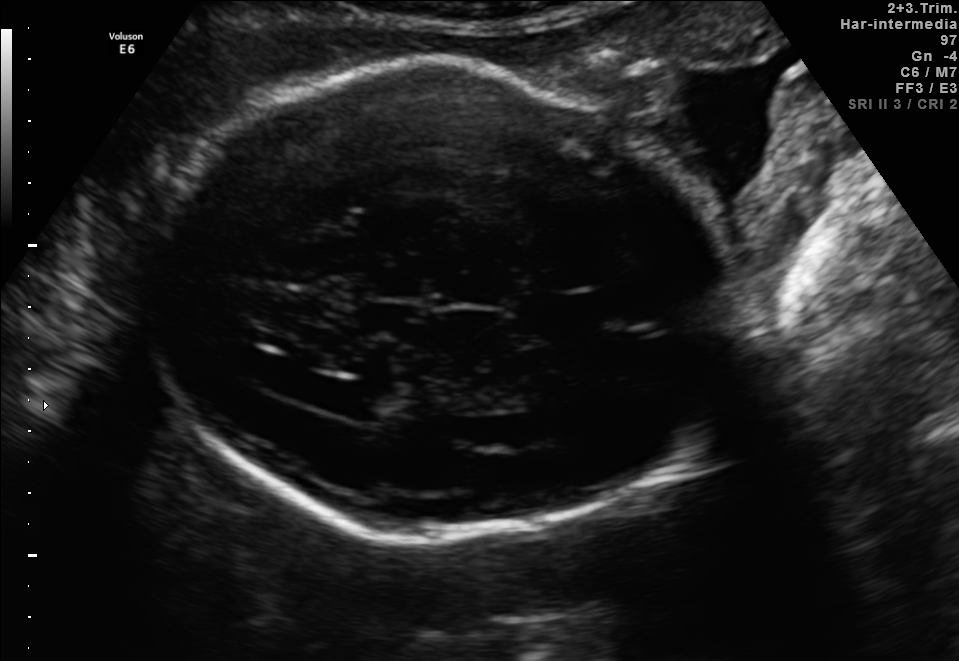
Fetal brain, trans-ventricular plane. Where is the fetal head?

Head bounding box: [125,53,758,554]